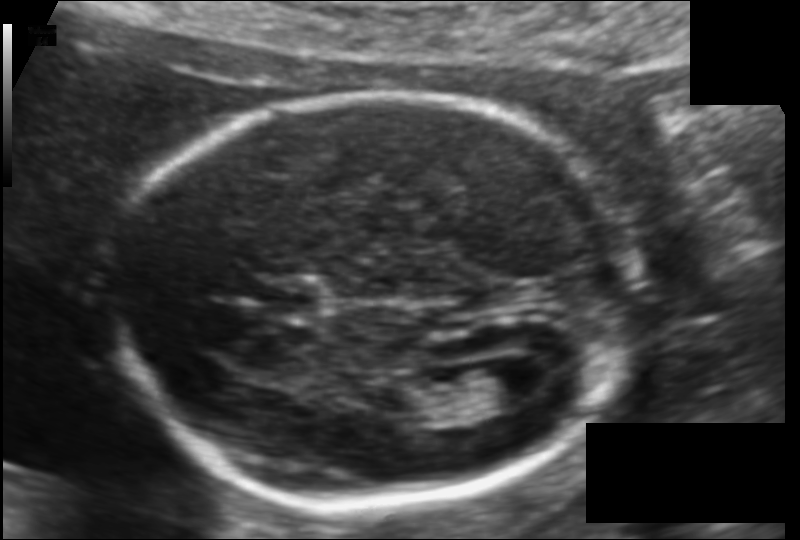
Fetal head ultrasound. Image width: 92.0 mm. Locate the fetal head and, if visible, the cavum septum pellucidum (CSP) and lateral ventricle (LV). Give bounding boxes as [x1,y1,x2,y2].

Head: [118,95,636,504]
CSP: [258,283,320,315]
Lateral ventricle: [461,354,542,417]